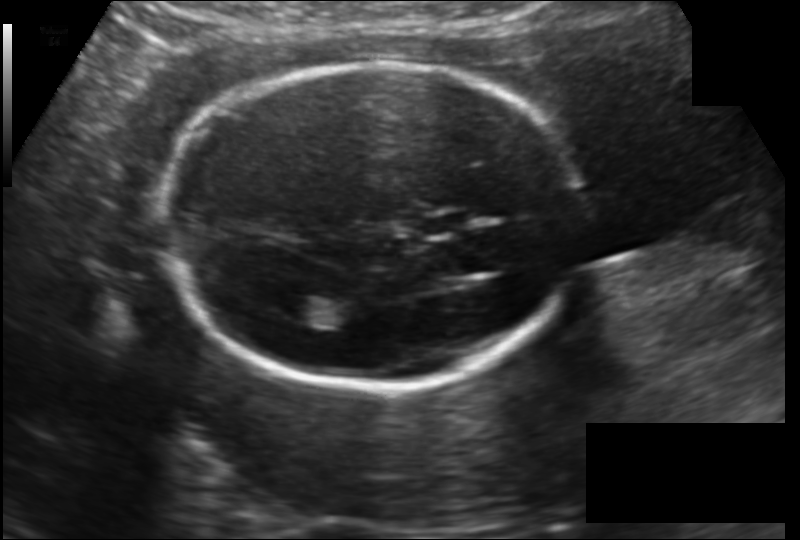
Fetal head ultrasound. Image width: 118.1 mm. Locate the fetal head and, if visible, the cavum septum pellucidum (CSP) and lateral ventricle (LV). Give bounding boxes as [x1,y1,x2,y2].

Head: [164,62,584,390]
CSP: [413,206,475,243]
Lateral ventricle: [276,293,323,326]